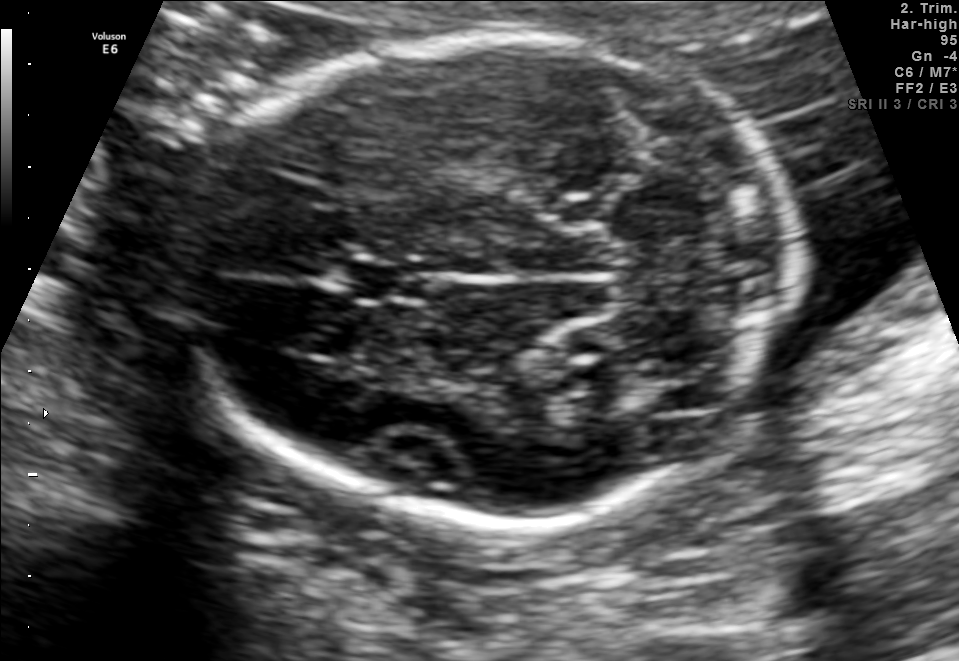
In this fetal brain, trans-cerebellum plane, give the bounding box of the cavum septum pellucidum.

[349,259,426,304]